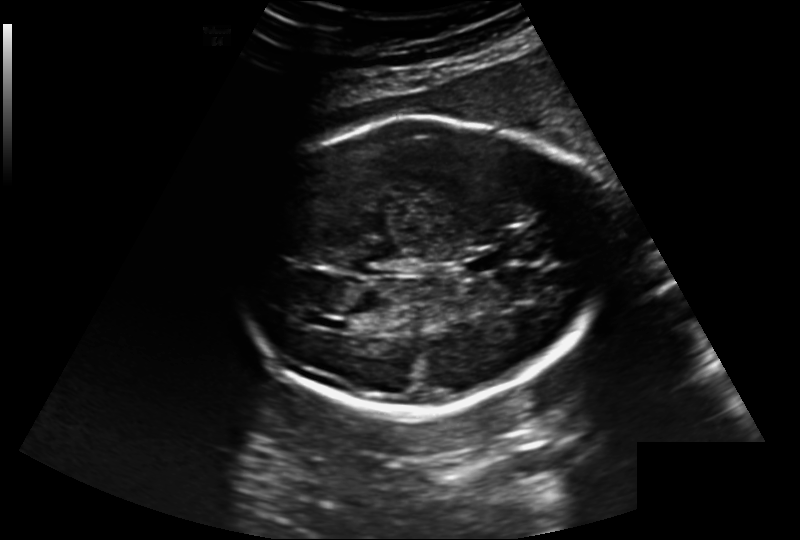
Fetal head ultrasound. Image width: 175.6 mm. Give [x1,y1,x2,y2] bounding boxes for each visible structure among: fetal head, CSP, LV.

Head: [235,115,610,413]
CSP: [462,251,500,278]
Lateral ventricle: [315,314,351,334]